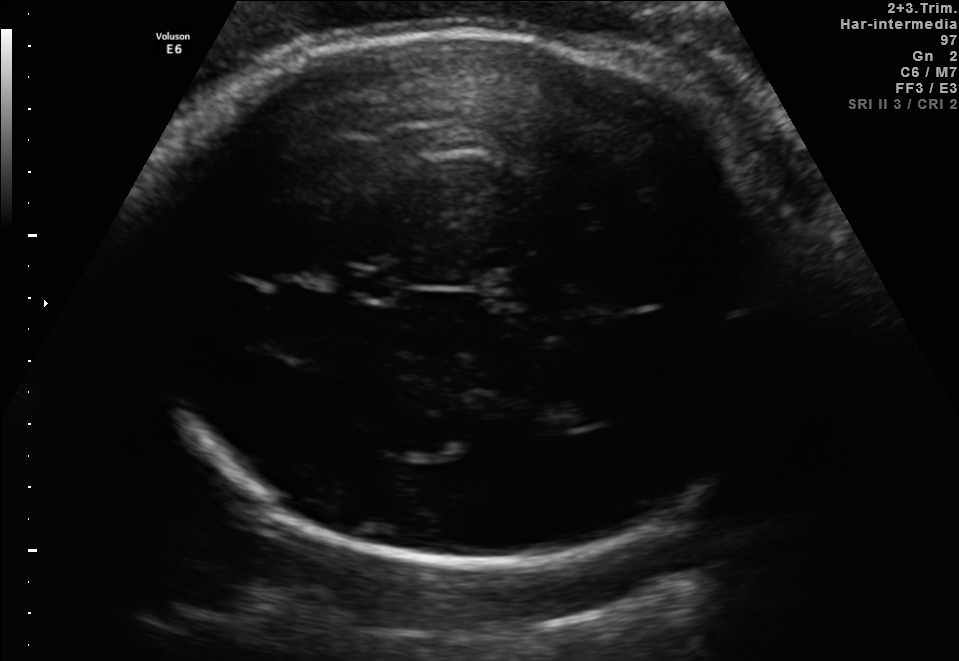
In this fetal brain, trans-thalamic plane, give the bounding box of the fetal head.

[130,29,799,564]